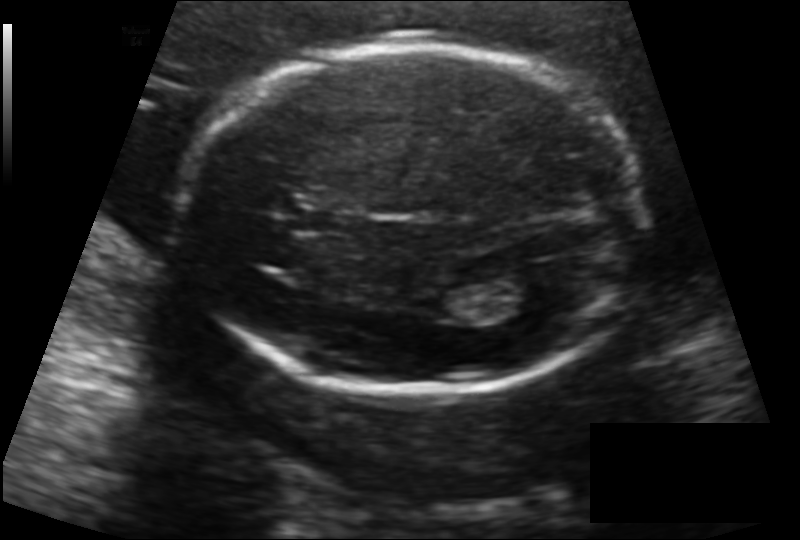
Estimate the fetal head circumference from this 2D ultrasound.

Head circumference: 186.5 mm (image width 113.3 mm).